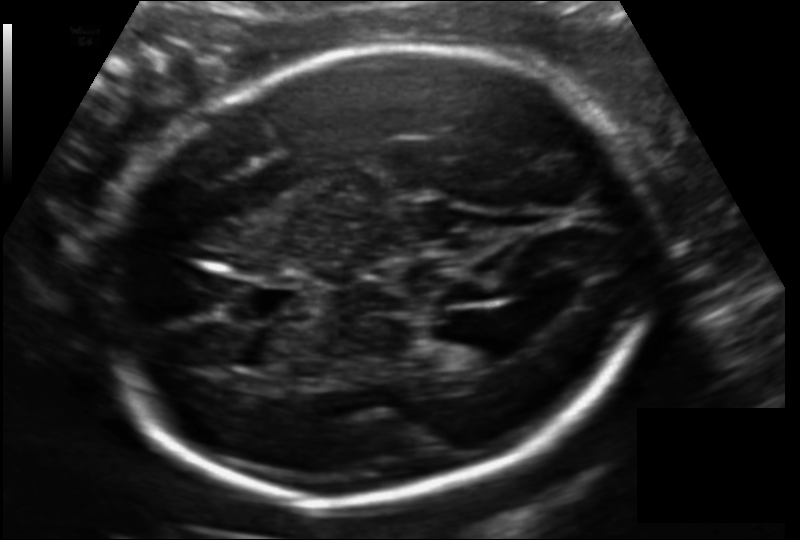
Estimate the fetal head circumference from this 2D ultrasound. Image width: 111.6 mm.

Head circumference: 224.0 mm.